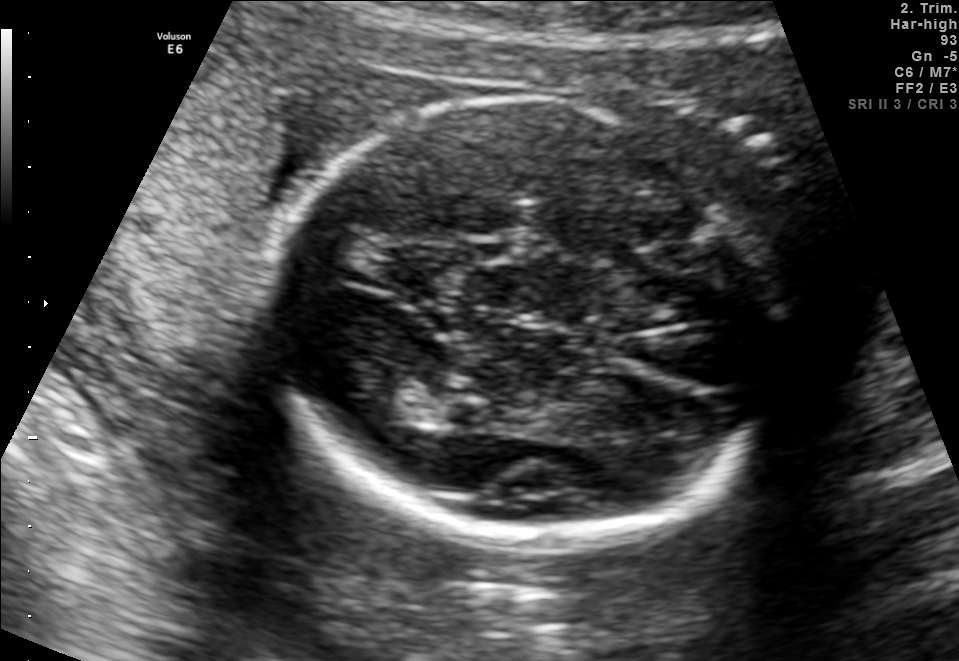
In this fetal brain, trans-thalamic plane, give the bounding box of the lateral ventricle.

[357,376,452,431]